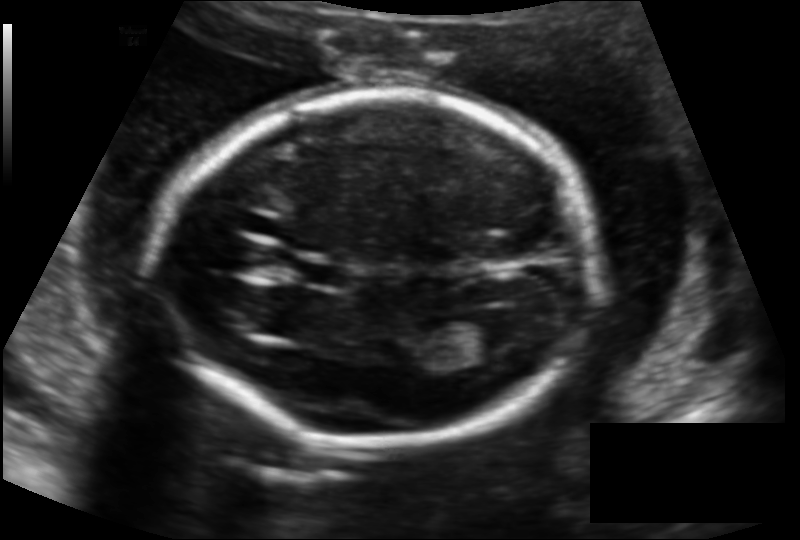
Measure the fetal head circumference shown in this ultrasound image. Image width: 108.6 mm.

Head circumference: 172.4 mm.